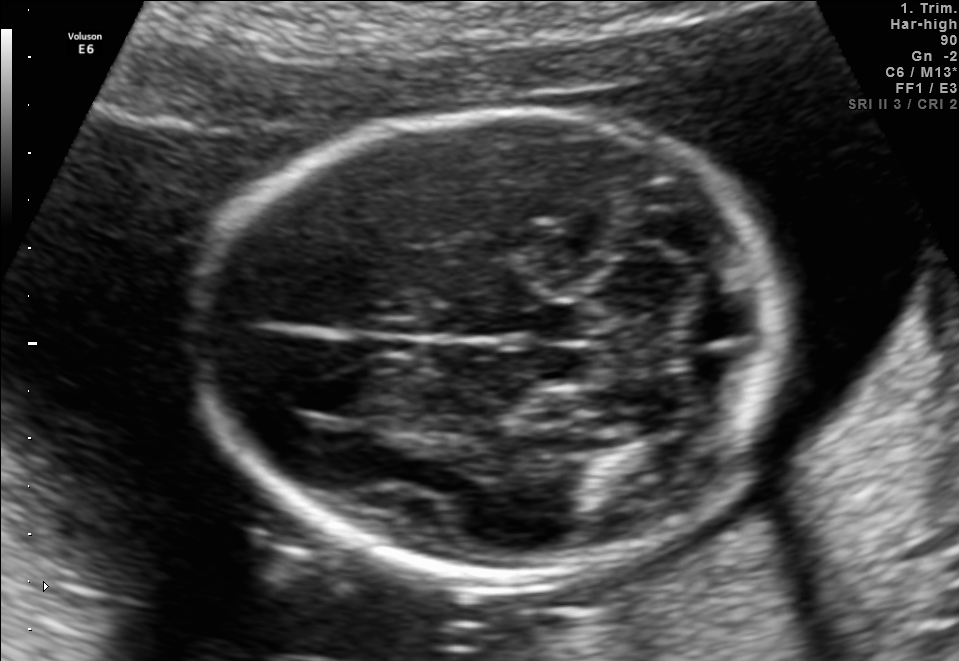
Fetal brain, trans-cerebellum plane. Give [x1,y1,x2,y2] bounding boxes for each visible structure among: fetal head, CSP, LV.

Head: [205,109,788,572]